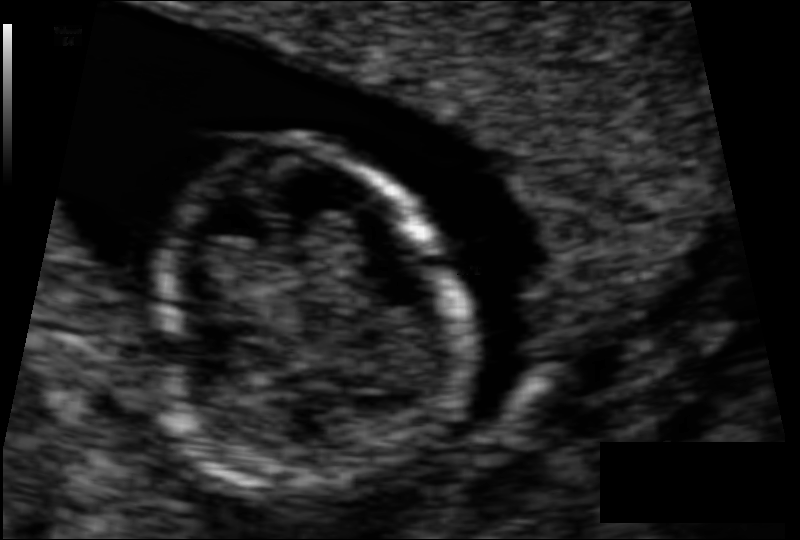
Estimate the fetal head circumference from this 2D ultrasound. Image width: 49.5 mm.

Head circumference: 66.3 mm.